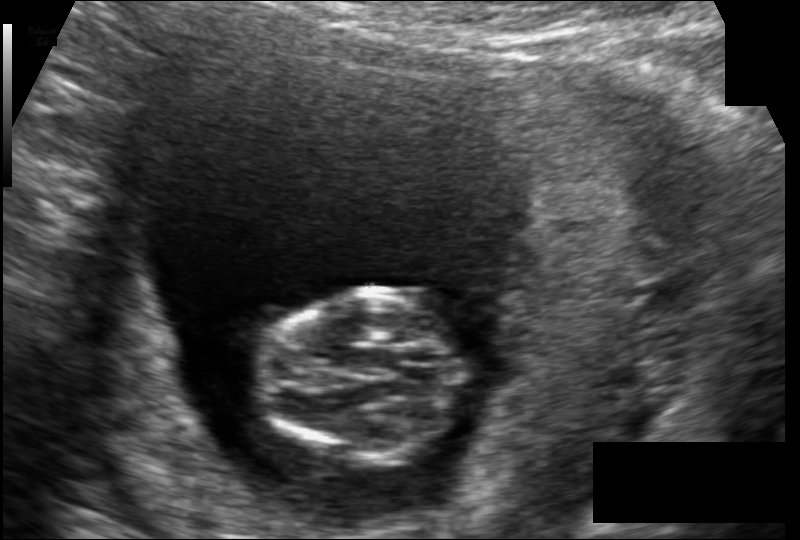
Fetal head ultrasound. Image width: 93.8 mm. Locate the fetal head and, if visible, the cavum septum pellucidum (CSP) and lateral ventricle (LV). Give bounding boxes as [x1,y1,x2,y2].

Head: [261,289,464,465]